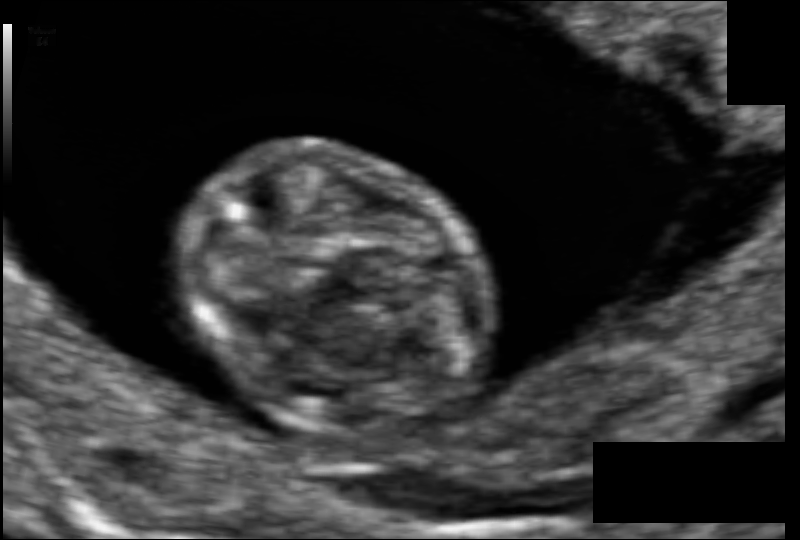
Estimate the fetal head circumference from this 2D ultrasound.

Head circumference: 59.8 mm (image width 49.0 mm).